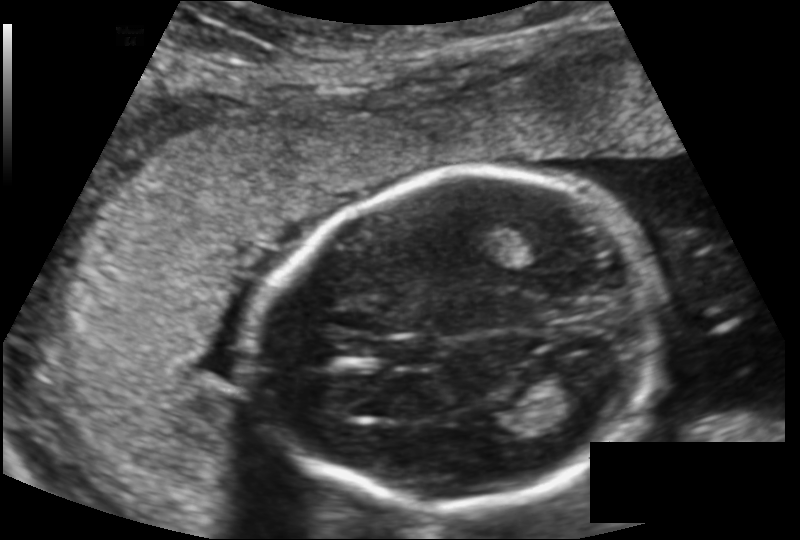
Fetal head ultrasound. Image width: 119.2 mm. Locate the fetal head.

Head: [249,175,657,507]